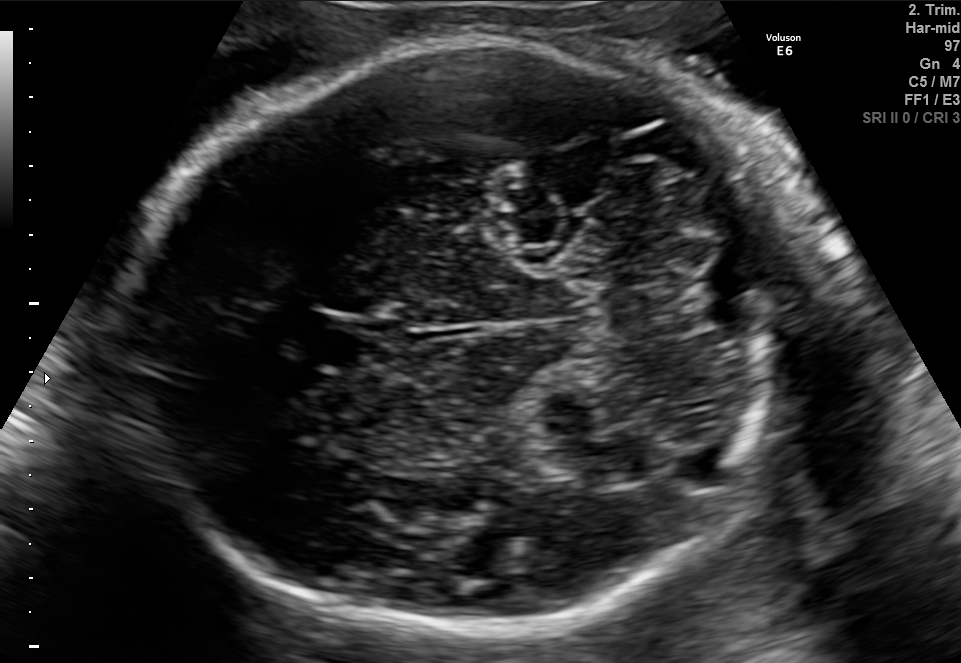
Fetal brain, trans-cerebellum plane. Locate the fetal head and, if visible, the cavum septum pellucidum (CSP) and lateral ventricle (LV). Give bounding boxes as [x1,y1,x2,y2].

Head: [135,43,782,636]
CSP: [292,307,385,381]